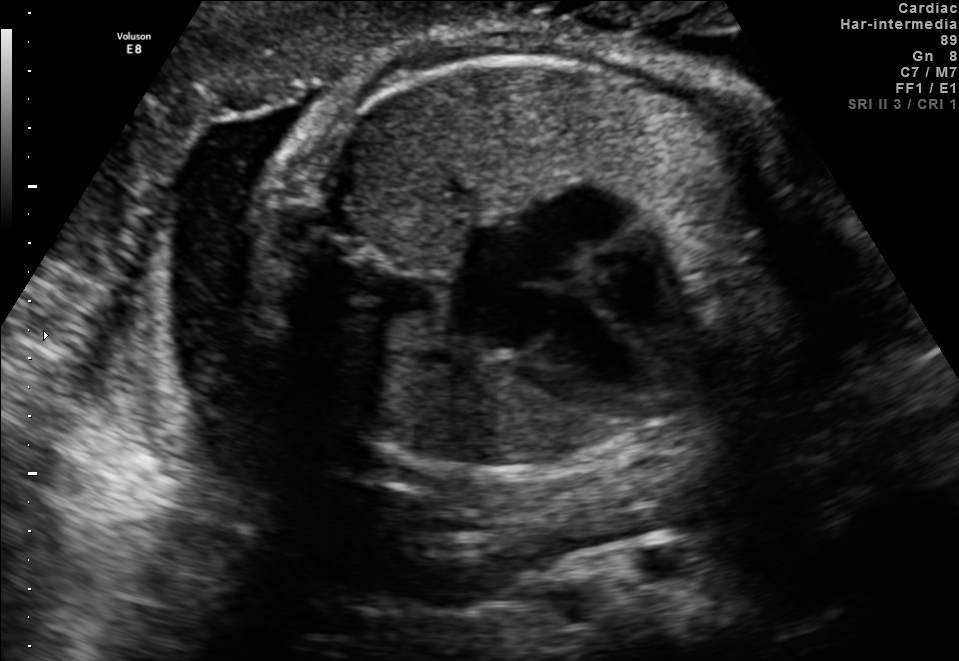
Which standard ultrasound plane is shown: fetal abdomen, fetal brain, fetal femur, fetal thorax, maternal cervix, or other? If it's fetal brain and one of the three standard brain planes (trans-thalamic, trans-cerebellum, trans-ventricular), name which.

Fetal thorax